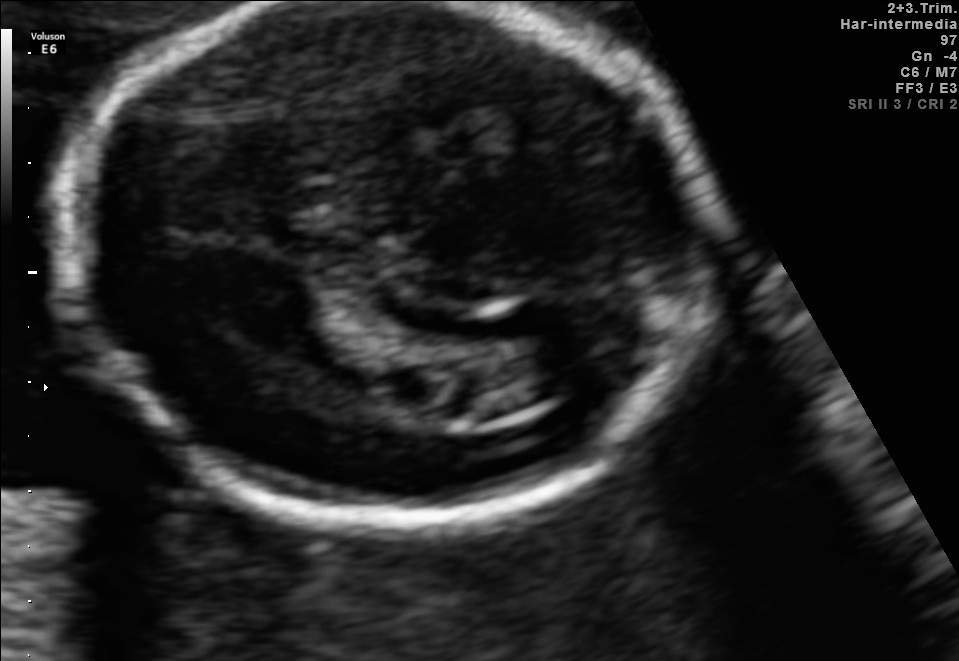
Fetal brain, trans-ventricular plane. Give [x1,y1,x2,y2] bounding boxes for each visible structure among: fetal head, CSP, LV.

Head: [47,3,736,542]
Lateral ventricle: [512,330,609,407]